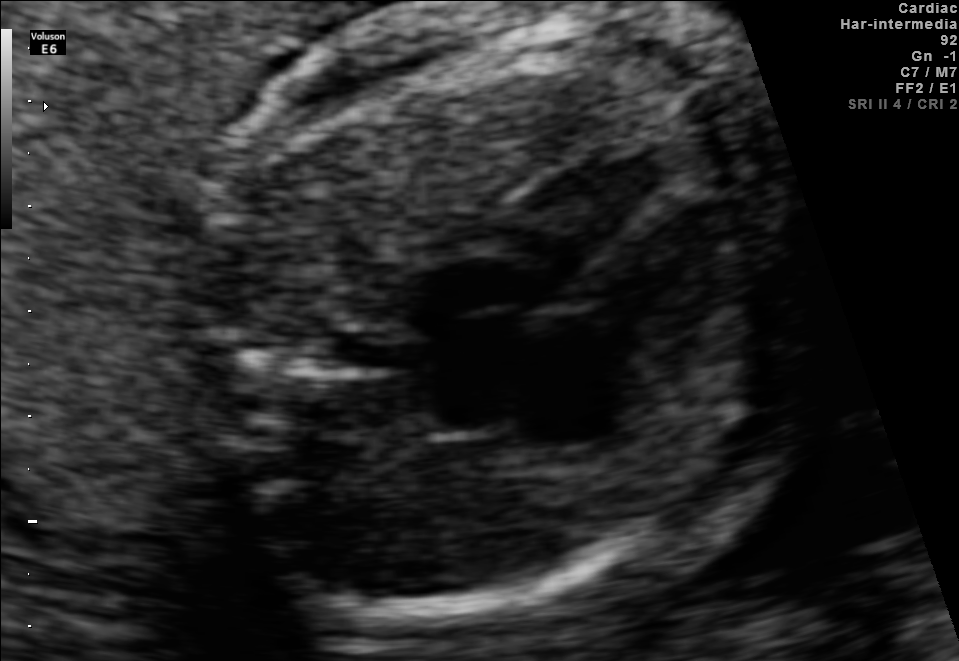
This is a 2D ultrasound frame. Does it show fetal abdomen, fetal brain, fetal femur, fetal thorax, maternal cervix, or other? If it's fetal brain and one of the three standard brain planes (trans-thalamic, trans-cerebellum, trans-ventricular), name which.

Fetal thorax